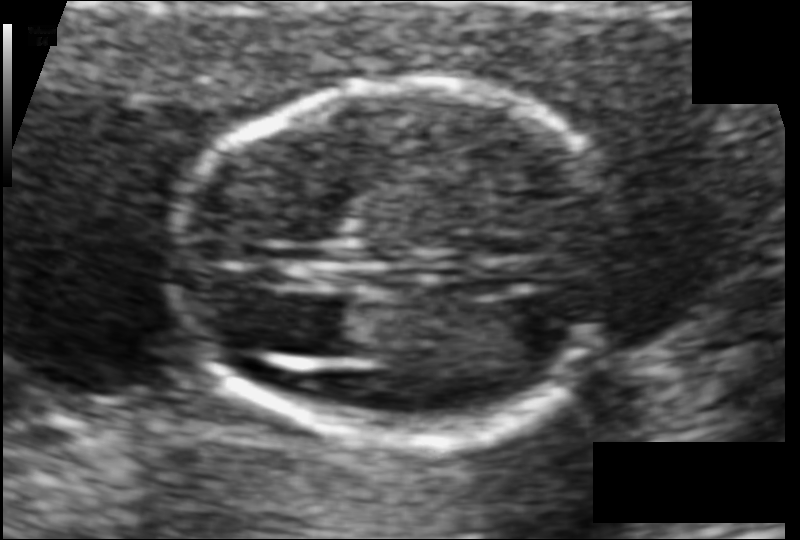
Fetal head ultrasound. Image width: 61.4 mm. Locate the fetal head and, if visible, the cavum septum pellucidum (CSP) and lateral ventricle (LV). Give bounding boxes as [x1,y1,x2,y2].

Head: [175,86,620,436]